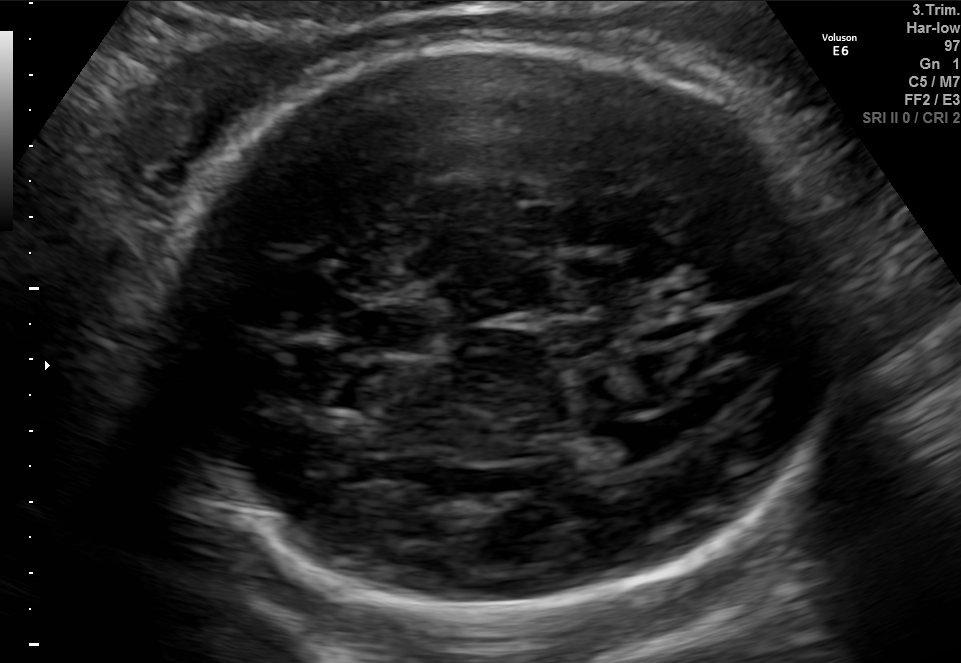
In this fetal brain, trans-ventricular plane, give the bounding box of the cavum septum pellucidum.

[360,306,433,354]